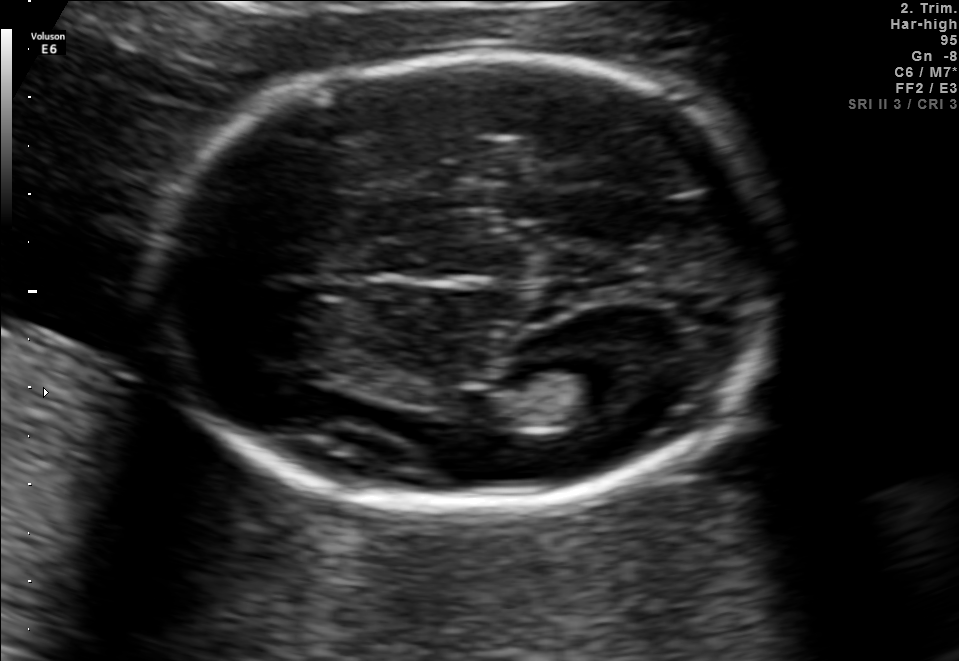
In this fetal brain, trans-thalamic plane, give bounding boxes for the head outline, cavum septum pellucidum (CSP), and lateral ventricle (LV), where visible.

Head: [144,54,773,511]
Lateral ventricle: [526,341,659,431]